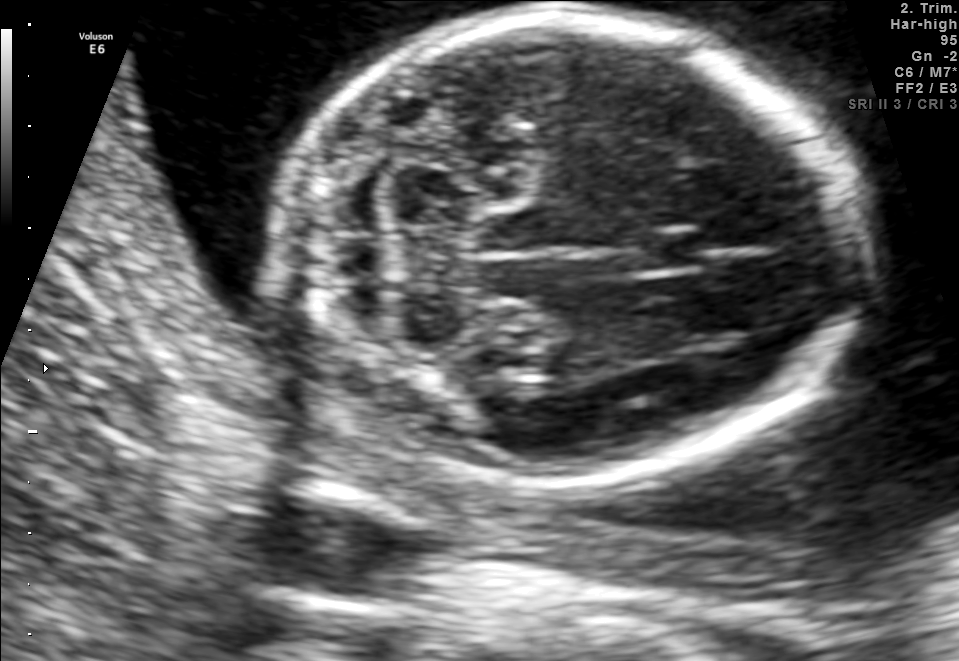
Fetal brain, trans-cerebellum plane. Locate the fetal head.

Head: [275,16,856,477]